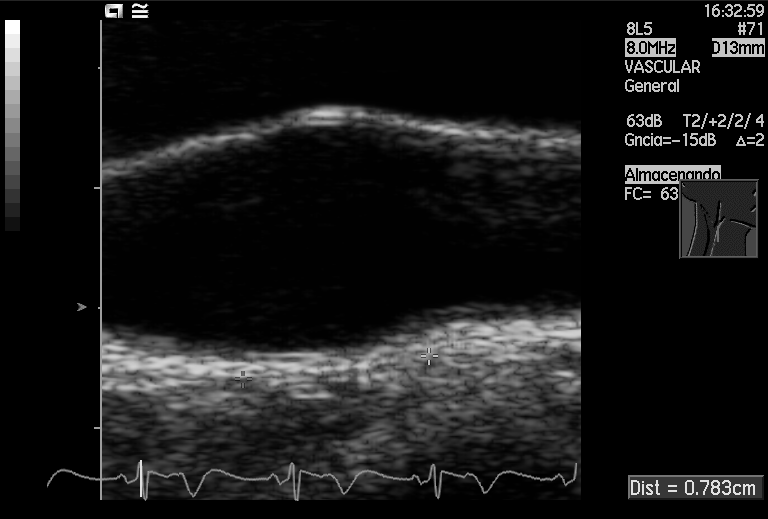
Identify the standard plane in this ultrasound image: fetal abdomen, fetal brain, fetal femur, fetal thorax, maternal cervix, or other. If it's fetal brain and one of the three standard brain planes (trans-thalamic, trans-cerebellum, trans-ventricular), name which.

Other